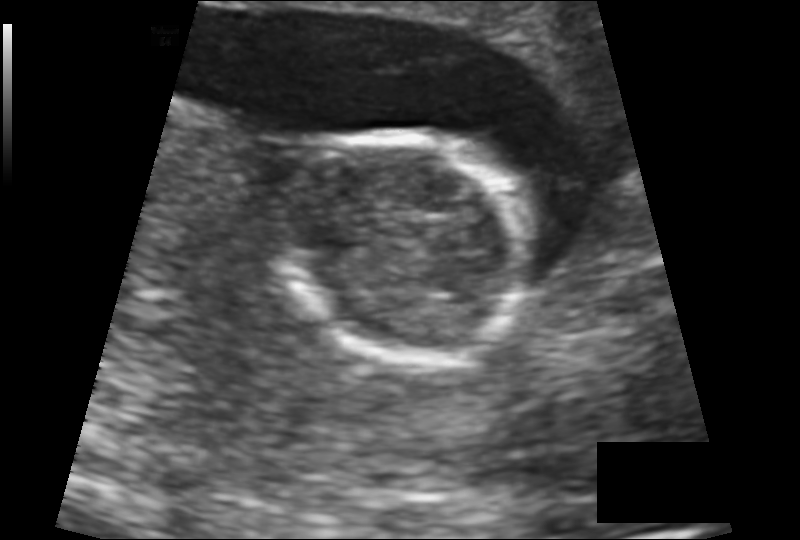
Fetal head ultrasound. Image width: 109.7 mm. Locate the fetal head and, if visible, the cavum septum pellucidum (CSP) and lateral ventricle (LV). Give bounding boxes as [x1,y1,x2,y2].

Head: [273,133,532,361]